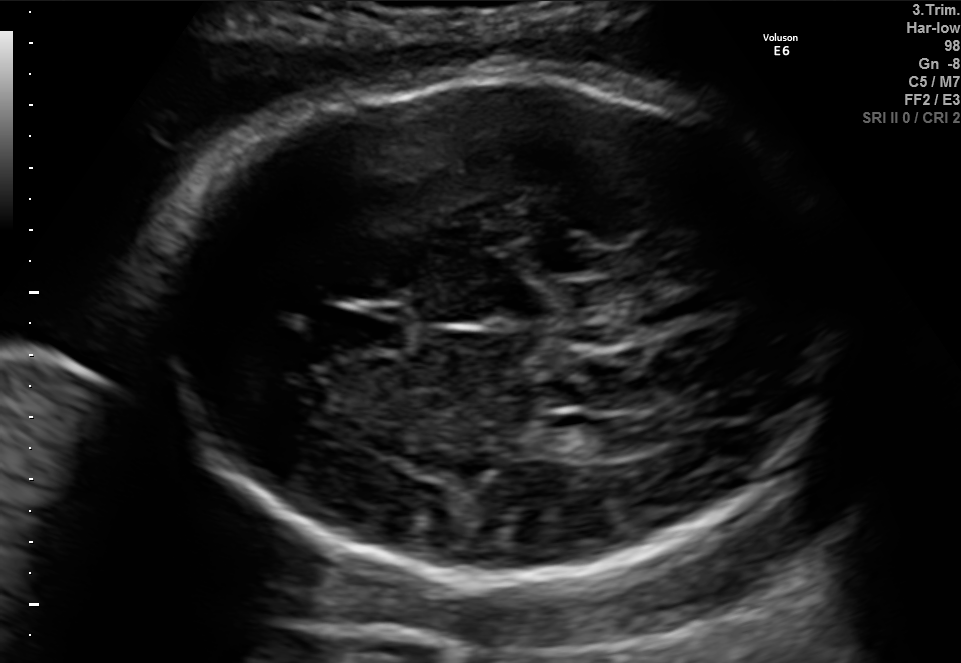
Fetal brain, trans-ventricular plane. Where is the cavum septum pellucidum?

CSP bounding box: [322,302,416,357]